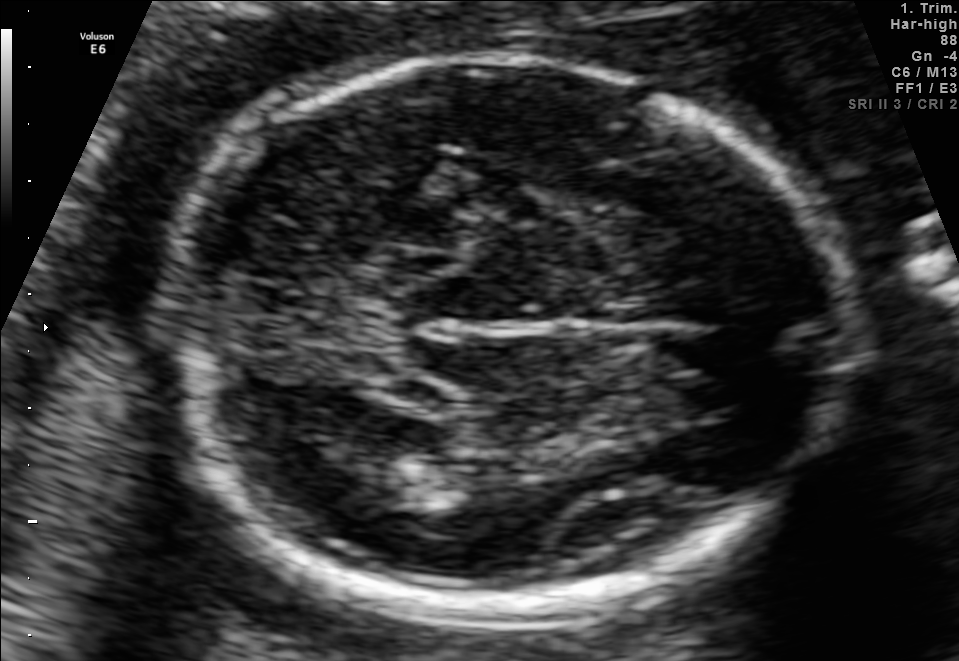
Fetal brain, trans-thalamic plane. Where is the fetal head?

Head bounding box: [164,58,853,613]